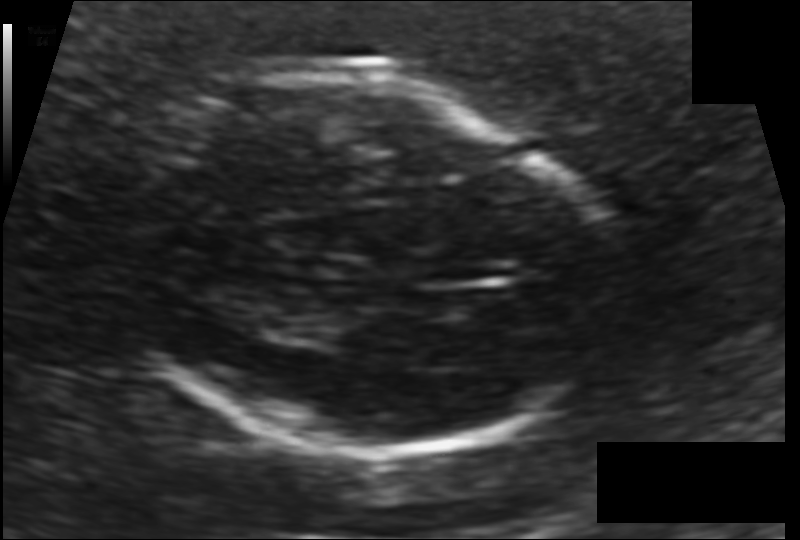
Measure the fetal head circumference shown in this ultrasound image. Image width: 105.5 mm.

Head circumference: 180.0 mm.